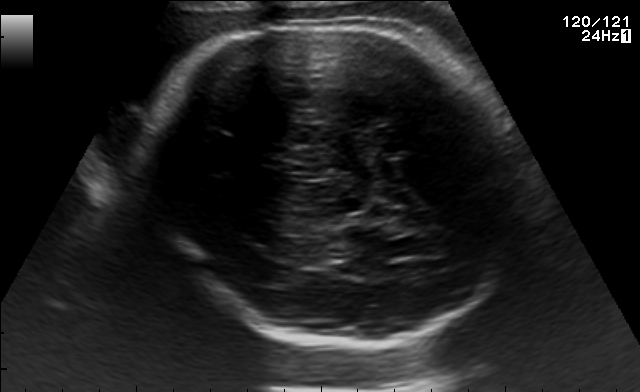
Fetal brain, trans-thalamic plane. Give [x1,y1,x2,y2] bounding boxes for each visible structure among: fetal head, CSP, LV.

Head: [153,19,526,347]